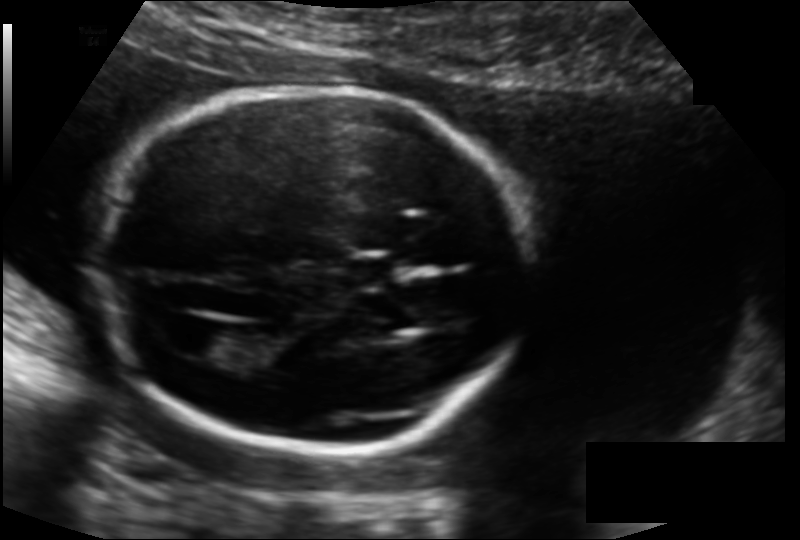
Fetal head ultrasound. Image width: 107.7 mm. Where is the cavum septum pellucidum?

CSP bounding box: [345,255,400,287]